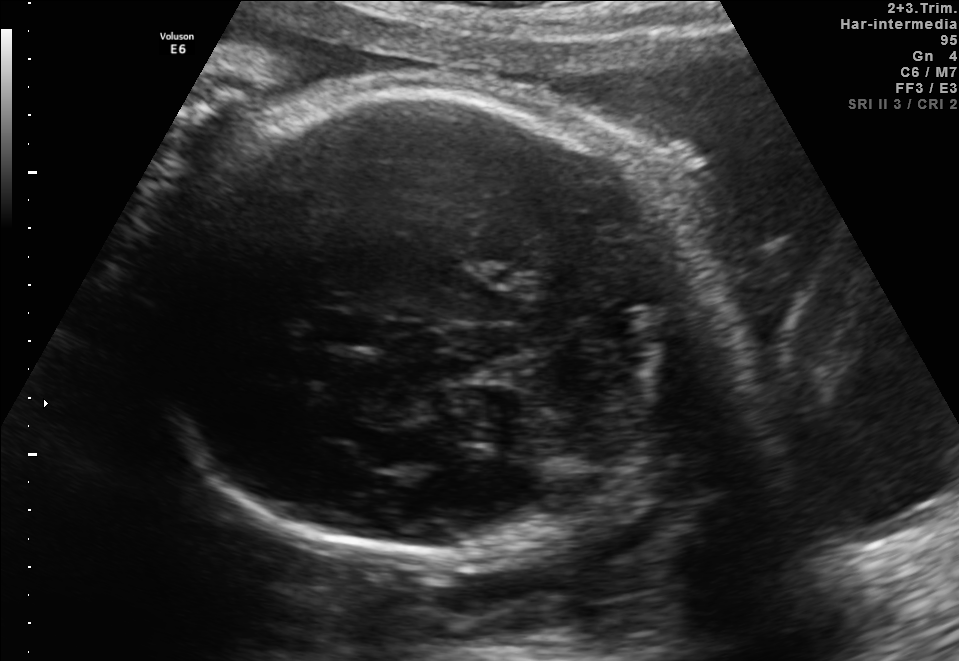
Classify this ultrasound image as one of these — fetal abdomen, fetal brain, fetal femur, fetal thorax, maternal cervix, or other. If it's fetal brain and one of the three standard brain planes (trans-thalamic, trans-cerebellum, trans-ventricular), name which.

Fetal brain (trans-thalamic plane)